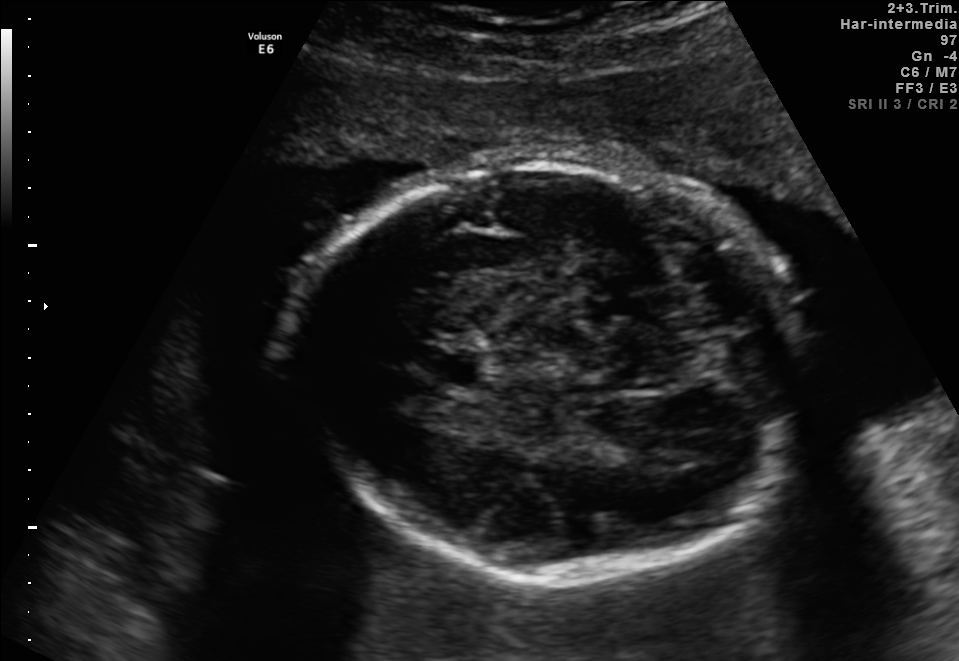
In this fetal brain, trans-thalamic plane, give the bounding box of the cavum septum pellucidum.

[412,340,485,390]